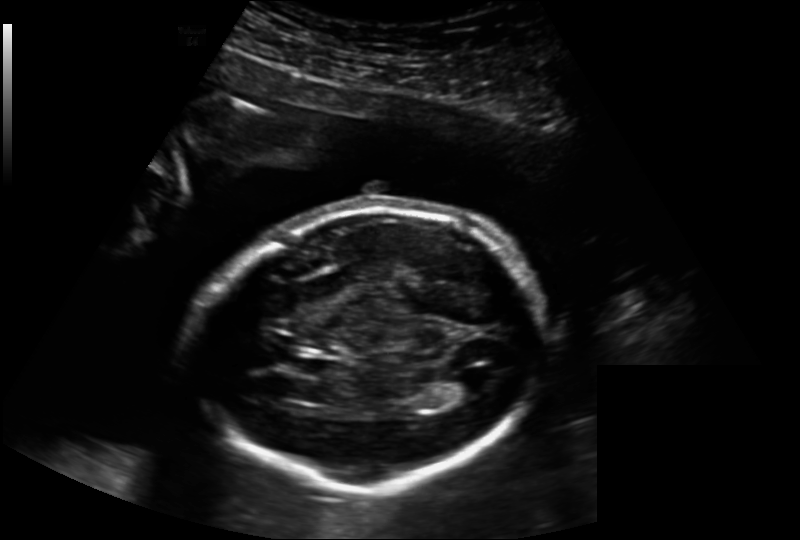
Fetal head ultrasound. Image width: 161.7 mm. Where is the lateral ventricle?

Lateral ventricle bounding box: [445,367,490,404]